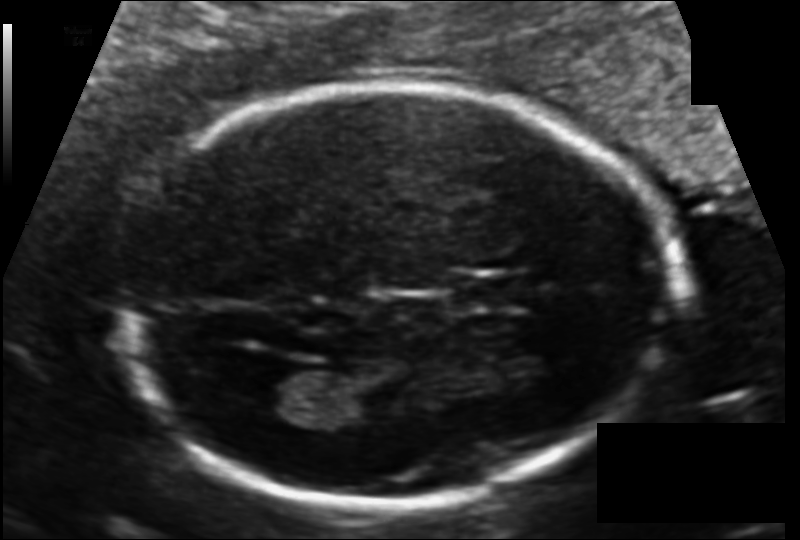
From this fetal ultrasound, estimate the head circumference (image width 90.0 mm).

Head circumference: 176.3 mm.